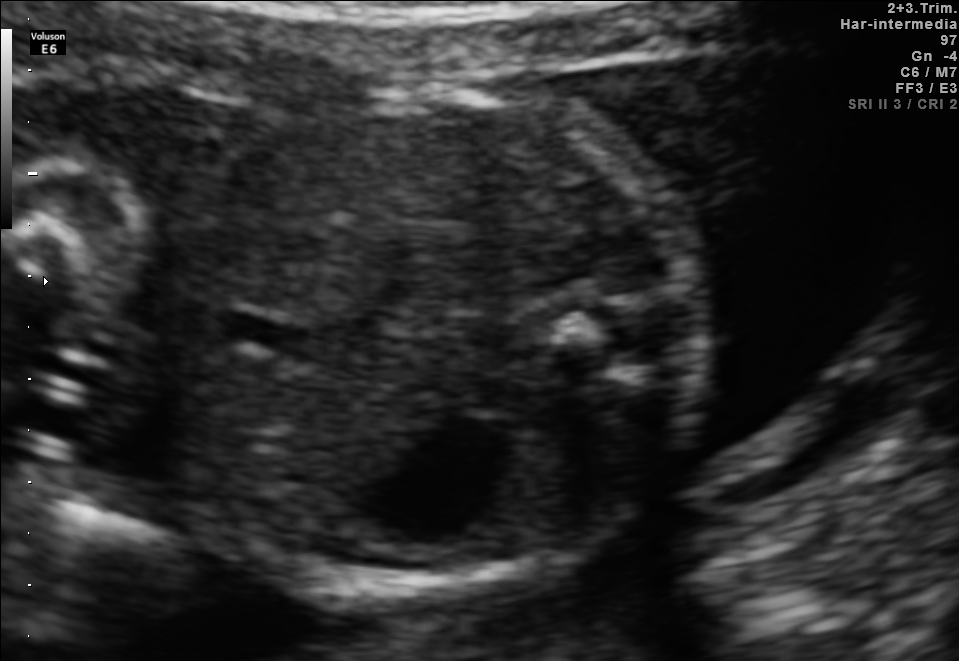
This is a 2D ultrasound frame. Does it show fetal abdomen, fetal brain, fetal femur, fetal thorax, maternal cervix, or other? If it's fetal brain and one of the three standard brain planes (trans-thalamic, trans-cerebellum, trans-ventricular), name which.

Other